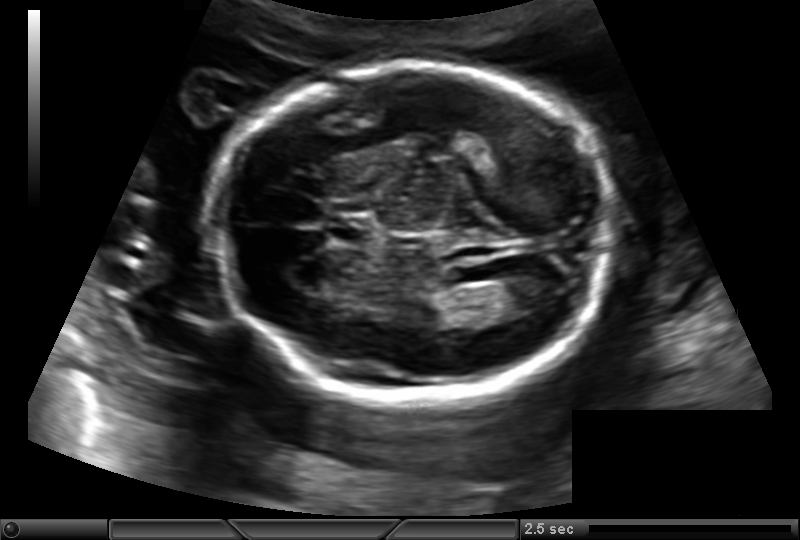
Estimate the fetal head circumference from this 2D ultrasound.

Head circumference: 174.9 mm (image width 116.2 mm).